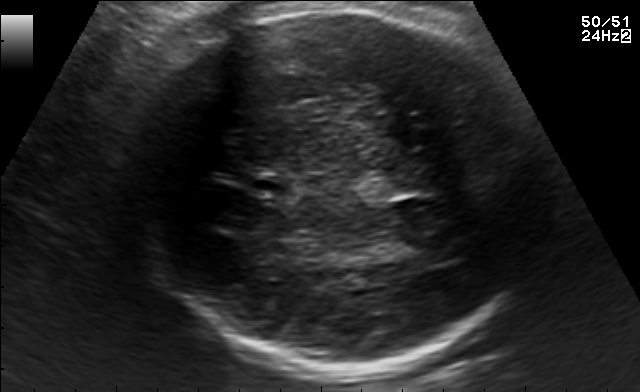
Fetal brain, trans-thalamic plane. Where is the fetal head?

Head bounding box: [132,8,537,372]